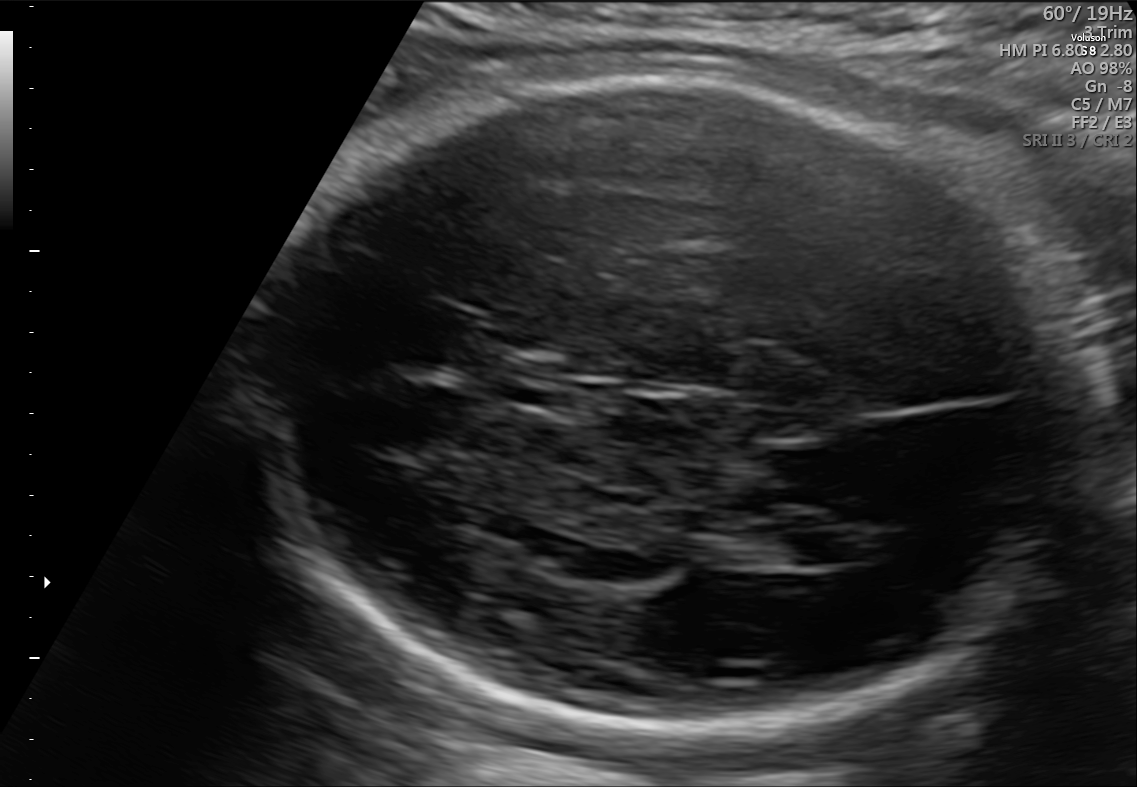
In this fetal brain, trans-ventricular plane, give bounding boxes for the head outline, cavum septum pellucidum (CSP), and lateral ventricle (LV), where visible.

Head: [253,54,1107,748]
CSP: [494,355,583,413]
Lateral ventricle: [783,531,874,565]